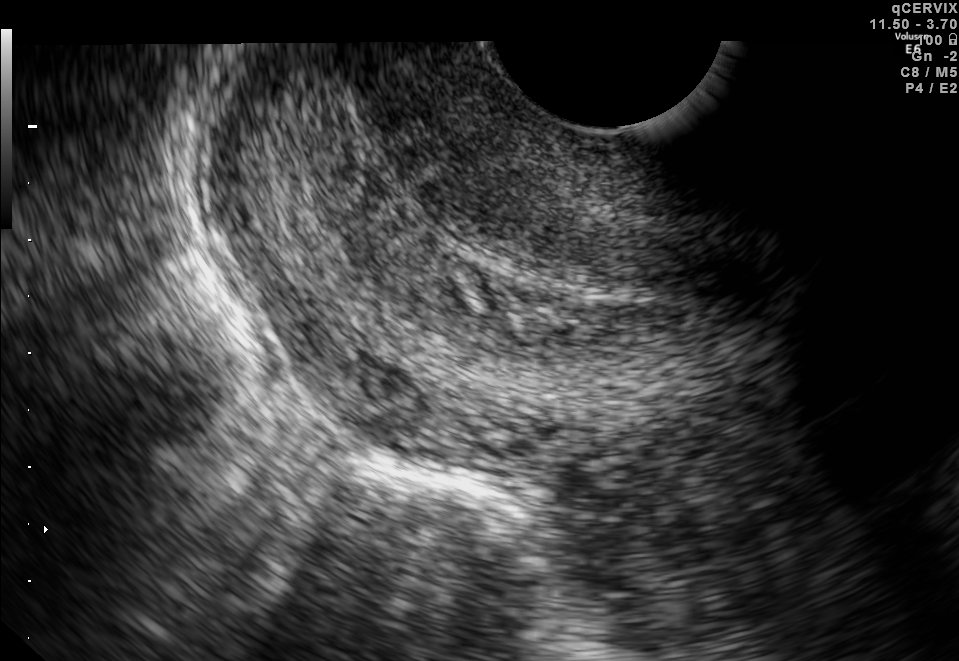
Which standard ultrasound plane is shown: fetal abdomen, fetal brain, fetal femur, fetal thorax, maternal cervix, or other? If it's fetal brain and one of the three standard brain planes (trans-thalamic, trans-cerebellum, trans-ventricular), name which.

Maternal cervix